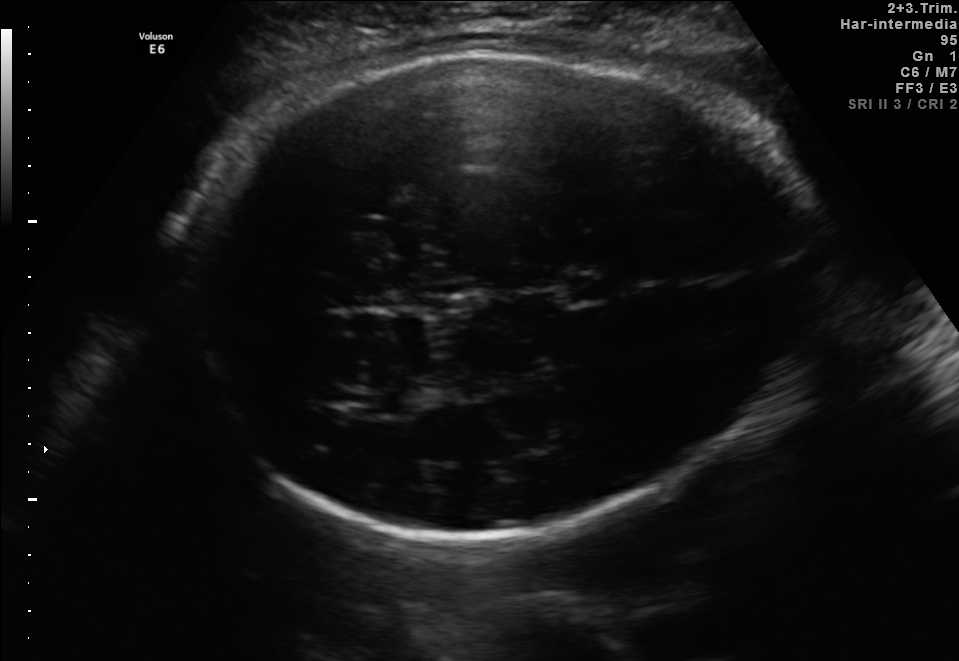
Fetal brain, trans-thalamic plane. Where is the lateral ventricle?

Lateral ventricle bounding box: [340,389,411,415]